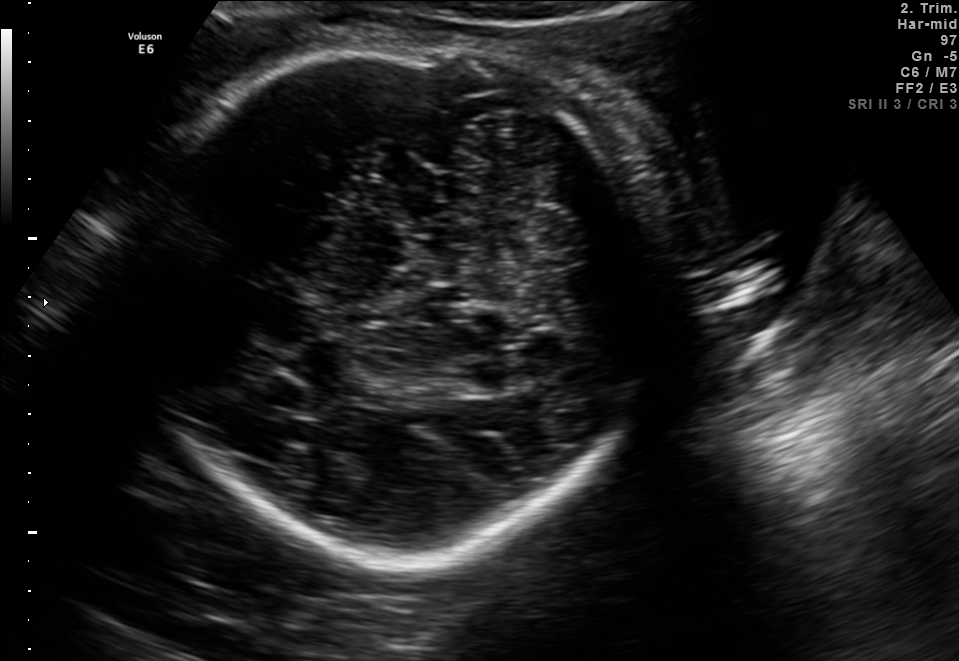
This is a 2D ultrasound frame. Does it show fetal abdomen, fetal brain, fetal femur, fetal thorax, maternal cervix, or other? If it's fetal brain and one of the three standard brain planes (trans-thalamic, trans-cerebellum, trans-ventricular), name which.

Fetal brain (trans-cerebellum plane)